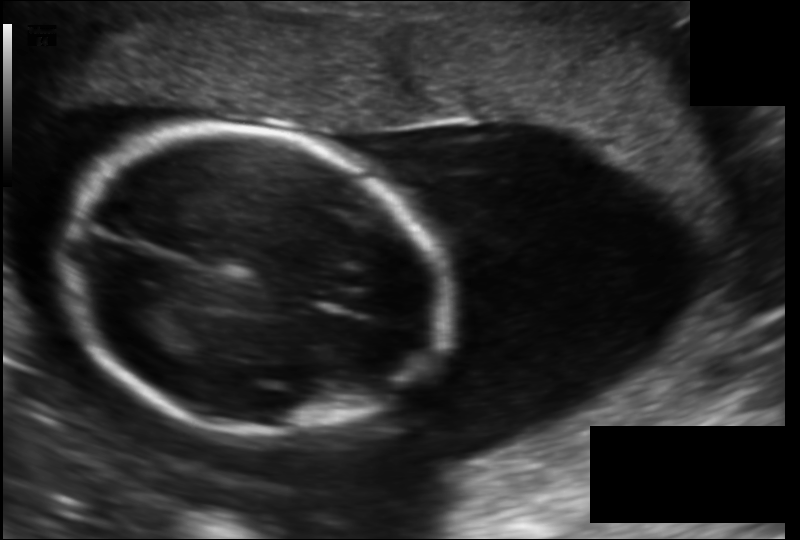
In this fetal head ultrasound, give bounding boxes for the head outline, cavum septum pellucidum (CSP), and lateral ventricle (LV), where visible. Image width: 124.6 mm.

Head: [66,129,442,434]